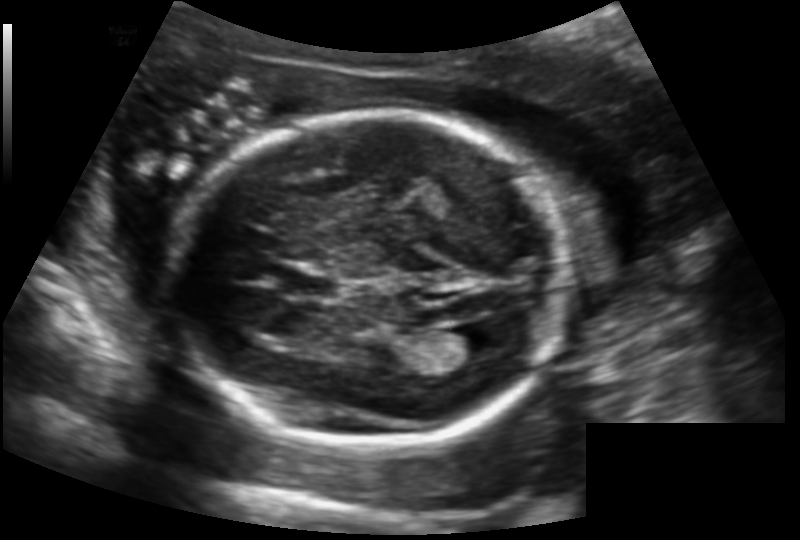
Fetal head ultrasound. Image width: 117.4 mm. Where is the lateral ventricle?

Lateral ventricle bounding box: [439,318,502,367]